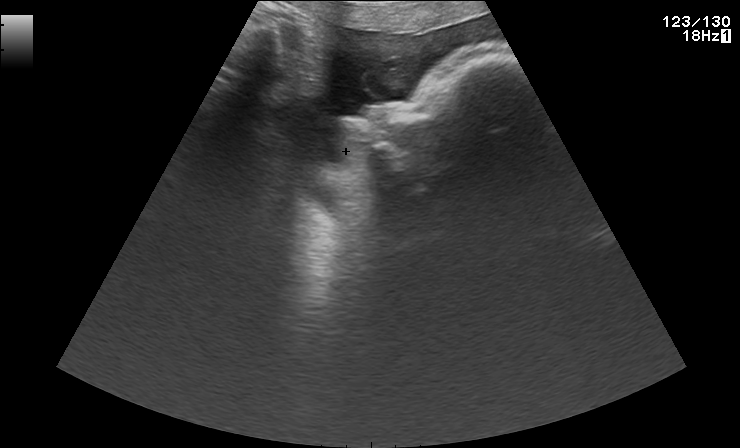
This is a 2D ultrasound frame. Does it show fetal abdomen, fetal brain, fetal femur, fetal thorax, maternal cervix, or other? If it's fetal brain and one of the three standard brain planes (trans-thalamic, trans-cerebellum, trans-ventricular), name which.

Other